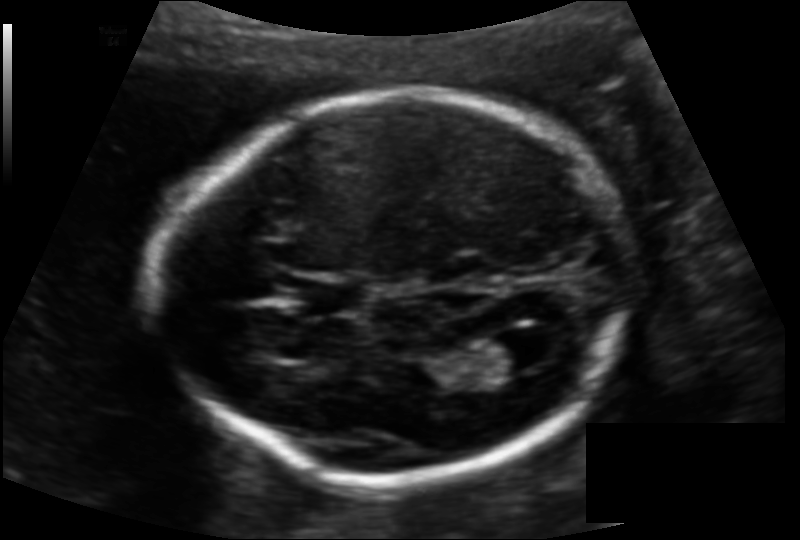
Fetal head ultrasound. Image width: 102.7 mm. Where is the cavum septum pellucidum?

CSP bounding box: [303,278,367,314]